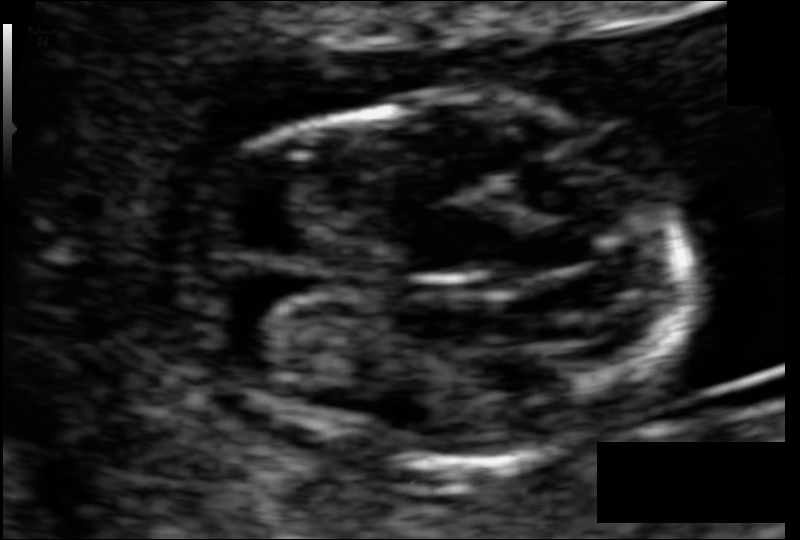
In this fetal head ultrasound, give bounding boxes for the head outline, cavum septum pellucidum (CSP), and lateral ventricle (LV), where visible. Image width: 41.8 mm.

Head: [180,100,697,463]